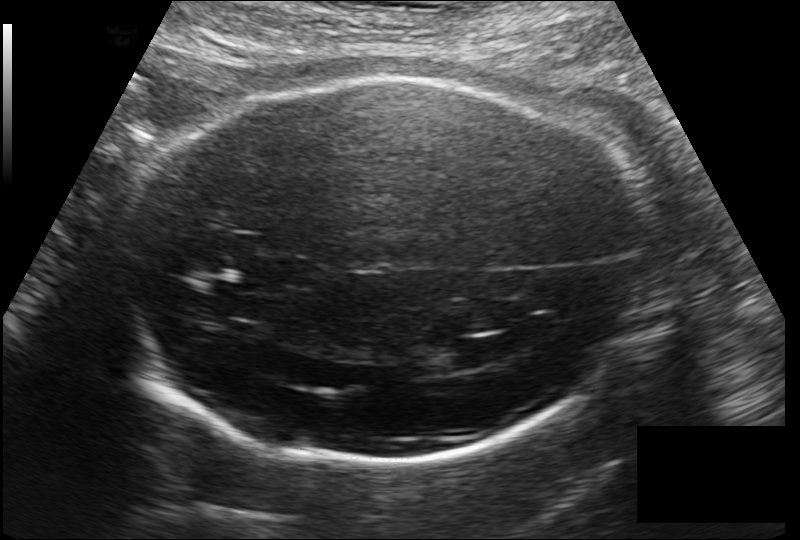
In this fetal head ultrasound, give the bounding box of the fetal head. Image width: 142.0 mm.

[123,78,653,464]